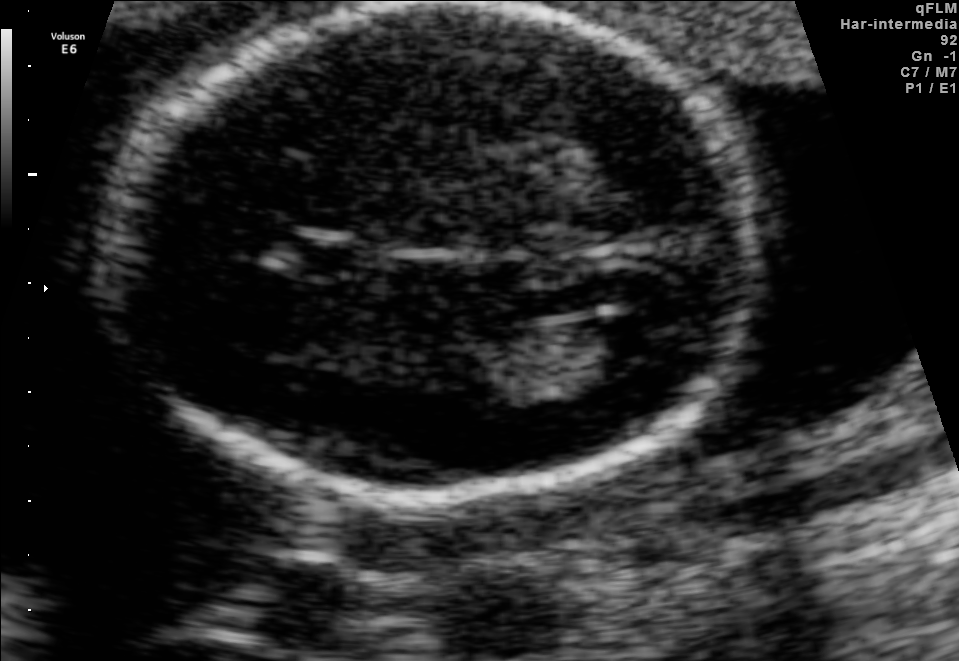
In this fetal brain, trans-ventricular plane, give the bounding box of the cavum septum pellucidum.

[279,234,370,278]